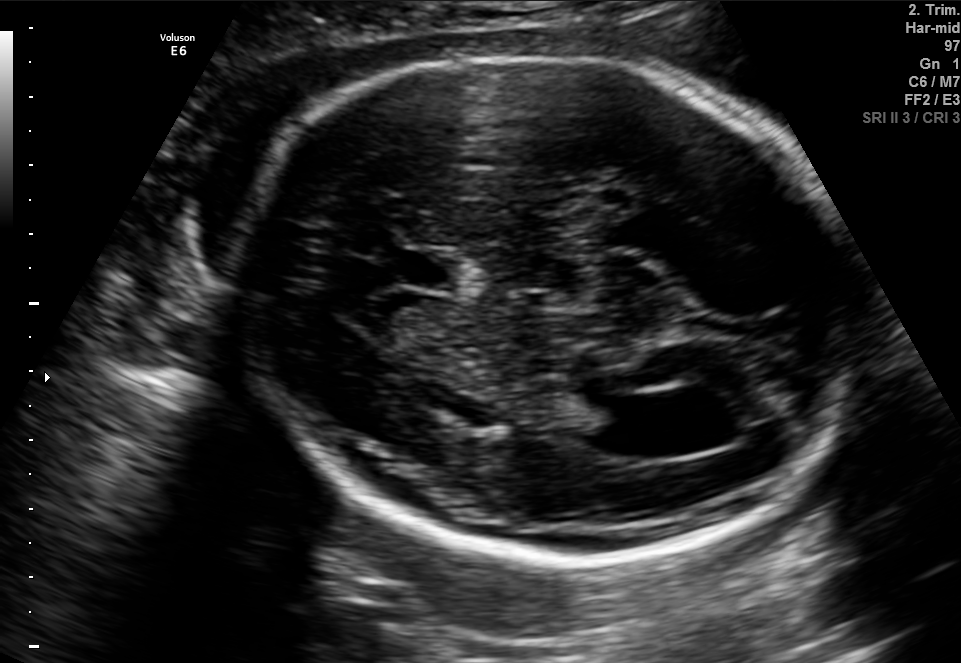
Fetal brain, trans-ventricular plane. Give [x1,y1,x2,y2] bounding boxes for each visible structure among: fetal head, CSP, LV.

Head: [221,46,862,563]
CSP: [367,240,481,299]
Lateral ventricle: [585,390,674,454]